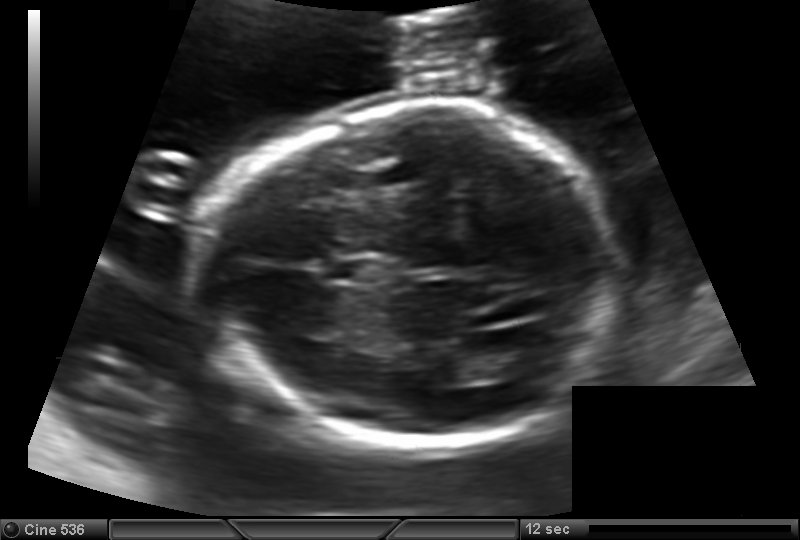
What is the fetal head circumference? Image width is 115.2 mm.

183.1 mm